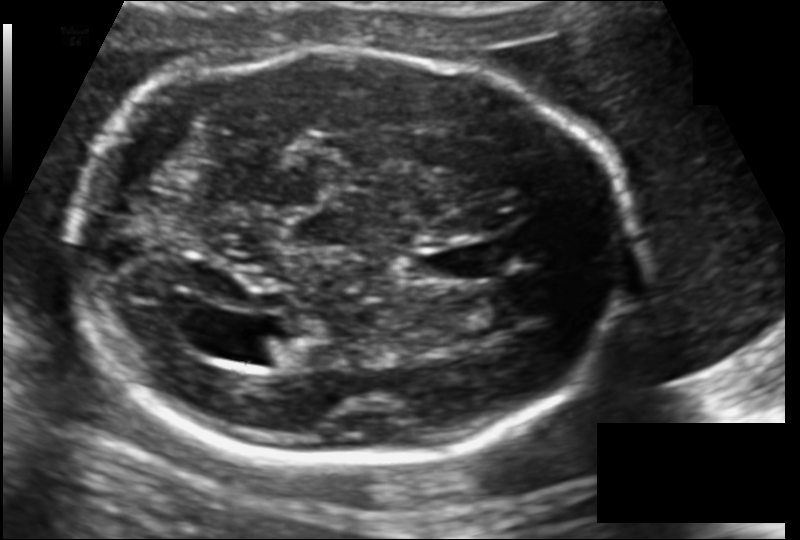
Fetal head ultrasound. Image width: 110.0 mm. Where is the lateral ventricle?

Lateral ventricle bounding box: [240,328,306,372]